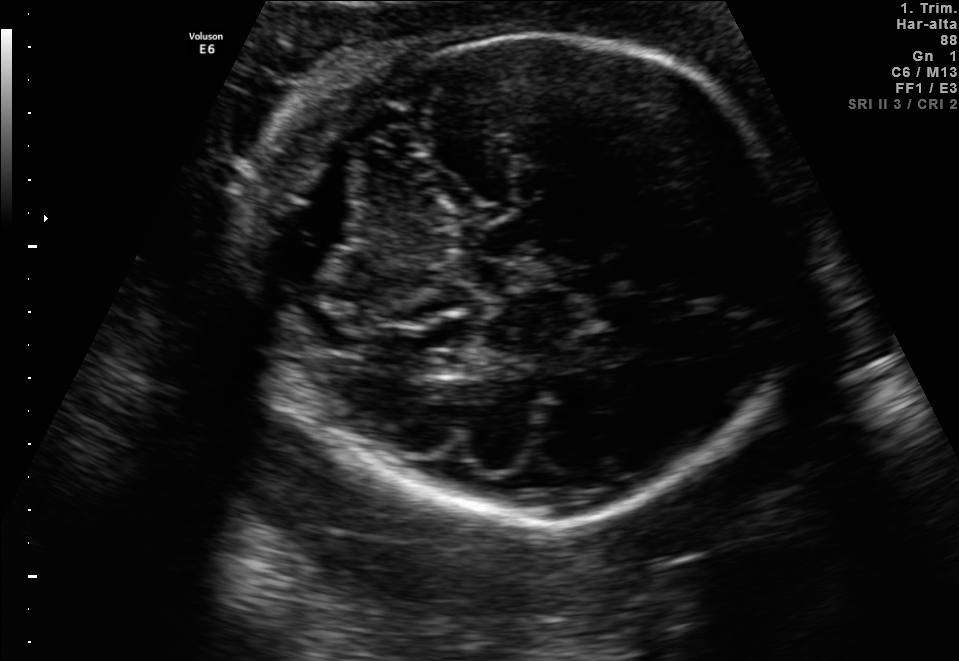
Fetal brain, trans-cerebellum plane. Where is the fetal head?

Head bounding box: [249,34,800,521]